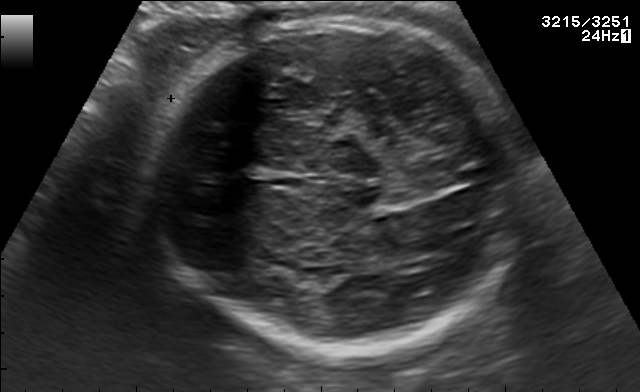
Fetal brain, trans-thalamic plane. Where is the fetal head?

Head bounding box: [142,20,522,356]